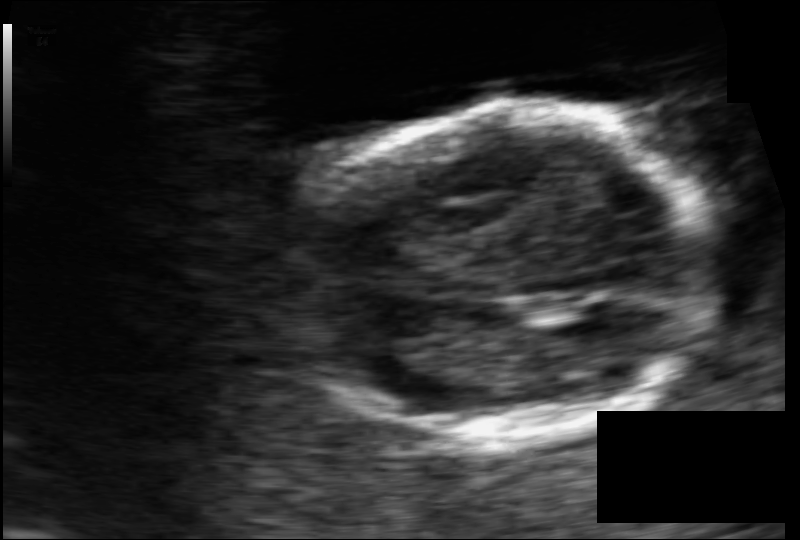
Fetal head ultrasound. Image width: 67.0 mm. Where is the fetal head?

Head bounding box: [291,105,719,440]